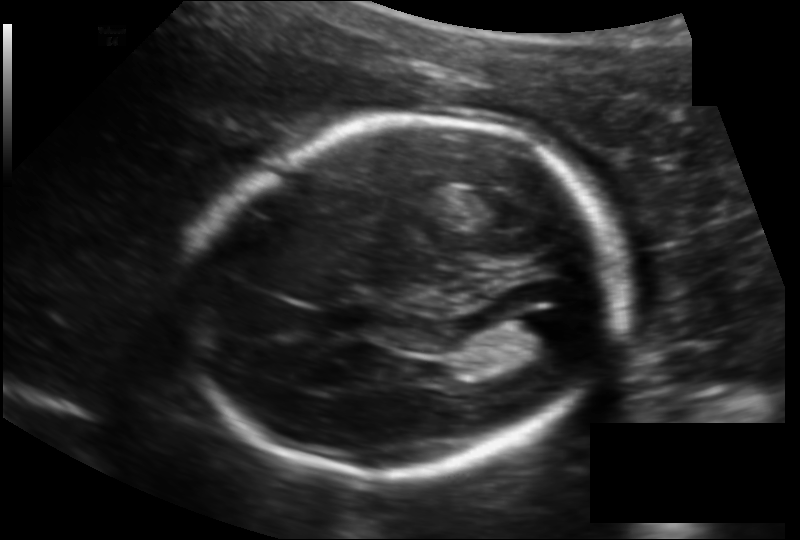
In this fetal head ultrasound, give the bounding box of the fetal head. Image width: 115.9 mm.

[190,118,618,476]